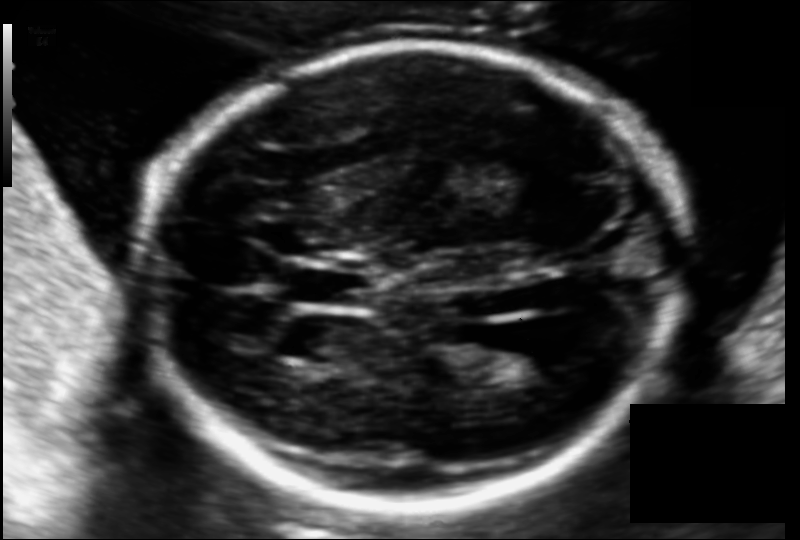
Fetal head ultrasound. Image width: 94.4 mm. Locate the fetal head and, if visible, the cavum septum pellucidum (CSP) and lateral ventricle (LV). Give bounding boxes as [x1,y1,x2,y2].

Head: [143,45,683,508]
CSP: [290,269,366,307]
Lateral ventricle: [470,330,560,388]